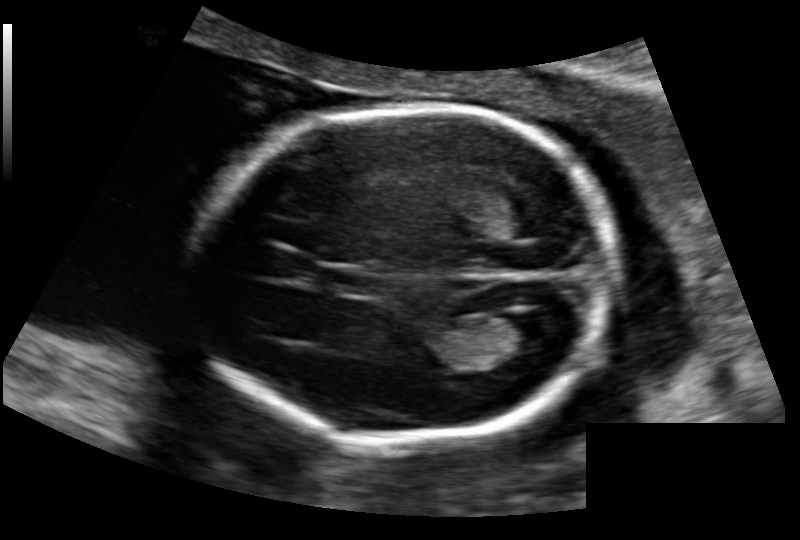
In this fetal head ultrasound, give the bounding box of the lateral ventricle. Image width: 108.9 mm.

[491,311,558,356]